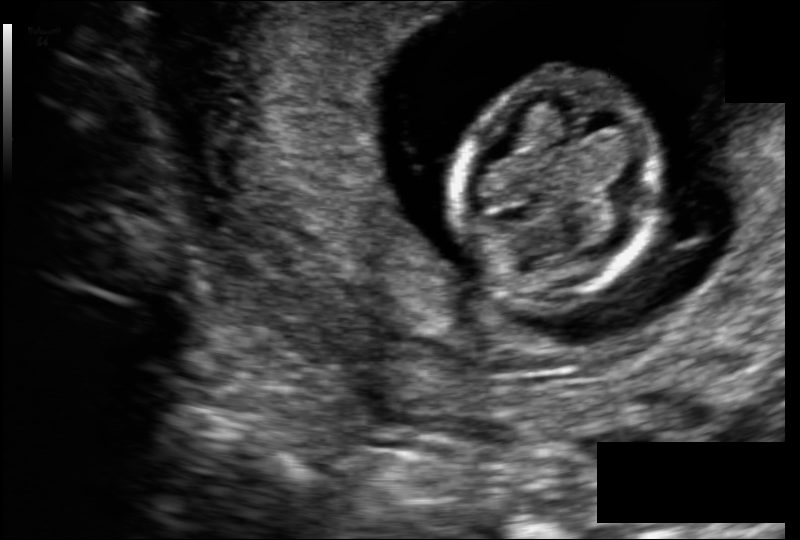
Fetal head ultrasound. Image width: 87.2 mm. Locate the fetal head and, if visible, the cavum septum pellucidum (CSP) and lateral ventricle (LV). Give bounding boxes as [x1,y1,x2,y2].

Head: [451,74,662,301]